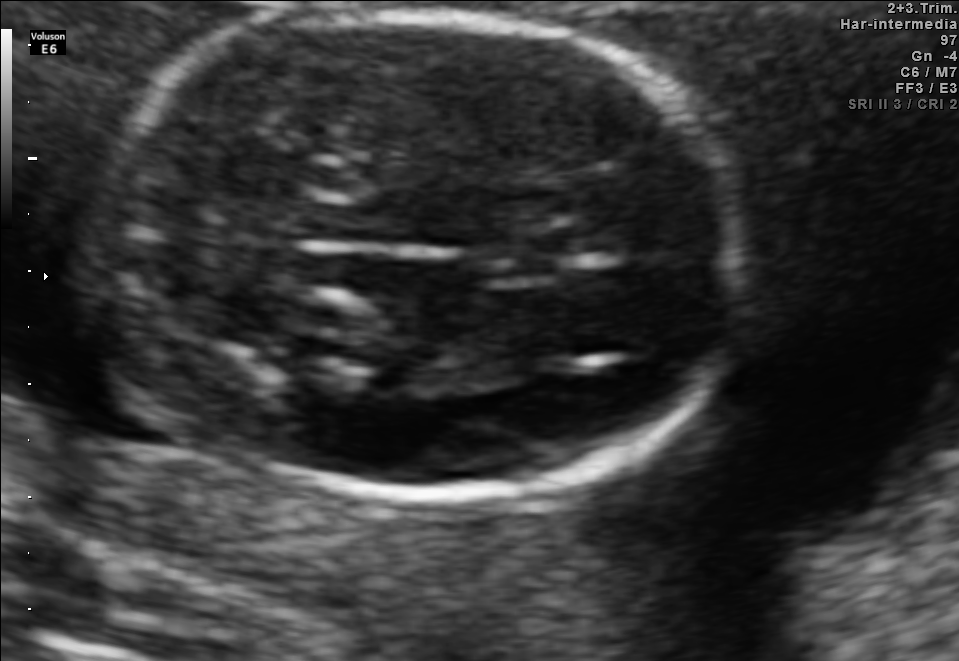
In this fetal brain, trans-thalamic plane, give the bounding box of the lateral ventricle.

[246,293,382,365]